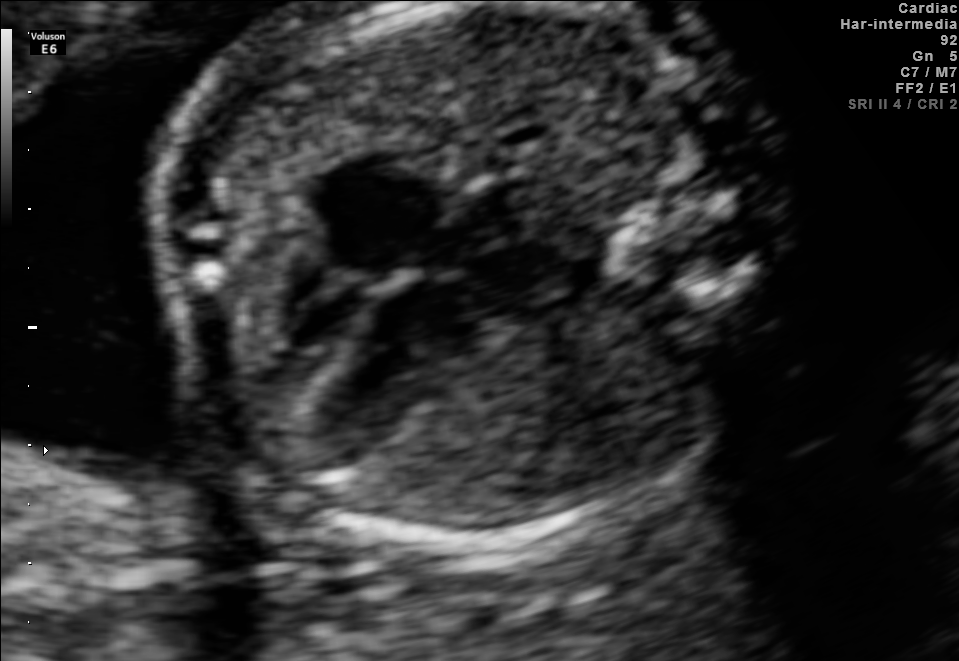
Which standard ultrasound plane is shown: fetal abdomen, fetal brain, fetal femur, fetal thorax, maternal cervix, or other? If it's fetal brain and one of the three standard brain planes (trans-thalamic, trans-cerebellum, trans-ventricular), name which.

Fetal thorax